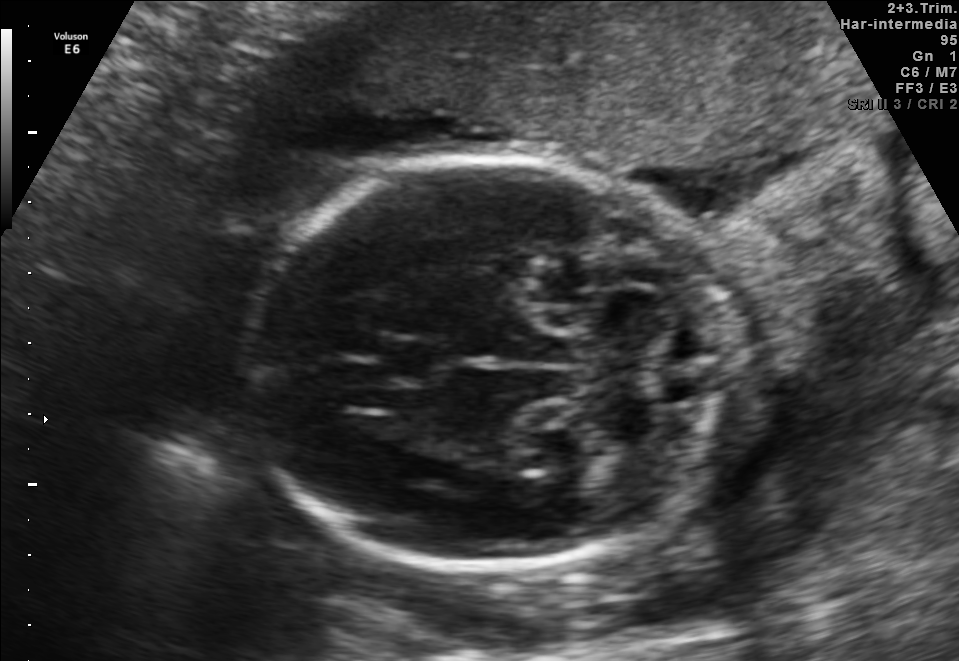
Fetal brain, trans-cerebellum plane. Where is the fetal head?

Head bounding box: [246,157,721,568]